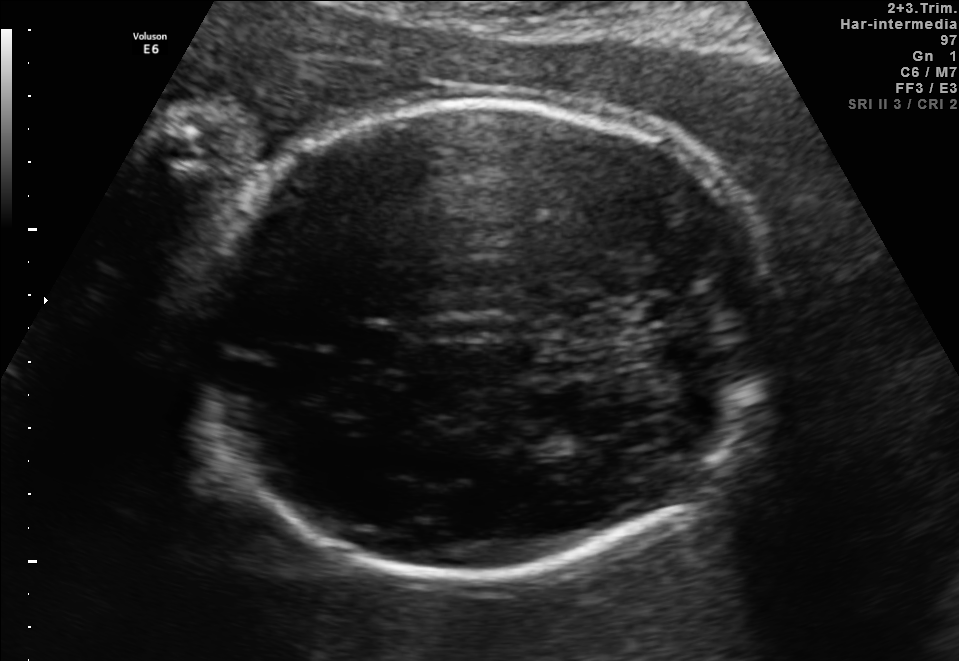
Fetal brain, trans-thalamic plane. Where is the cavum septum pellucidum?

CSP bounding box: [340,325,401,357]